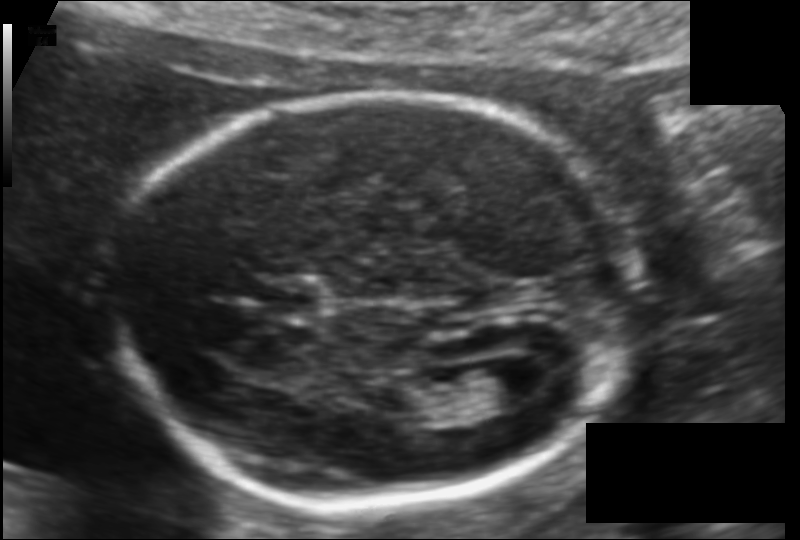
In this fetal head ultrasound, give the bounding box of the lateral ventricle. Image width: 92.0 mm.

[461,354,542,417]